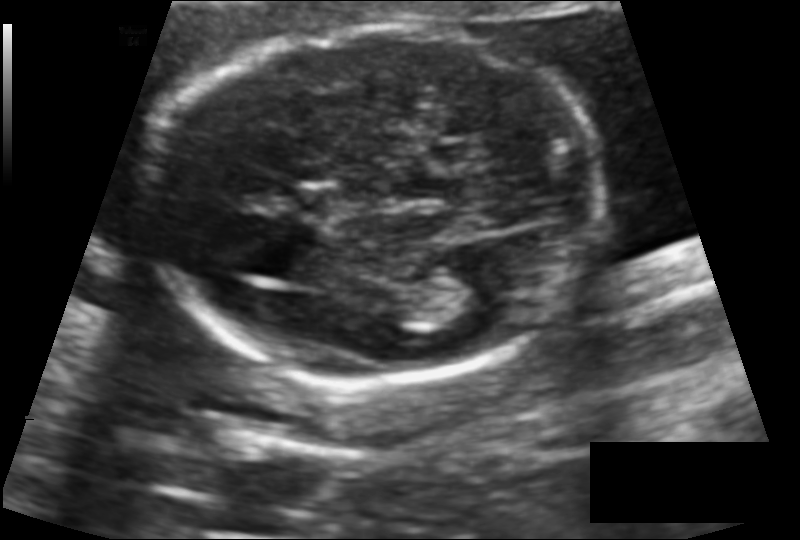
Fetal head ultrasound. Image width: 94.4 mm. Locate the fetal head.

Head: [146,27,604,381]